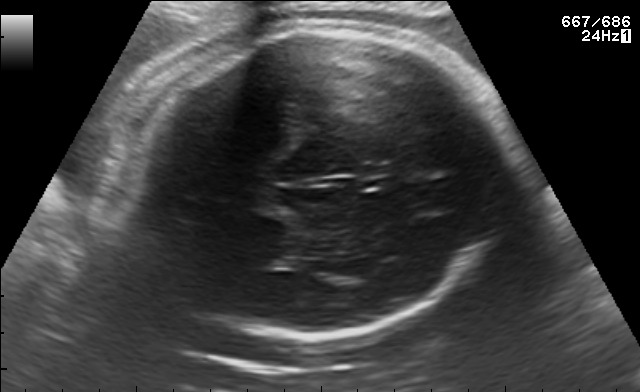
Fetal brain, trans-thalamic plane. Locate the fetal head.

Head: [119,26,508,336]